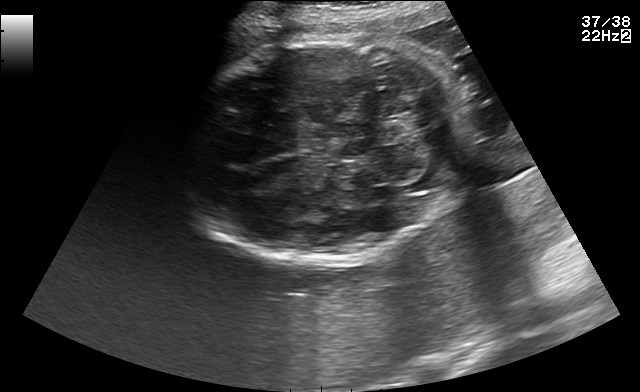
Fetal brain, trans-cerebellum plane. Give [x1,y1,x2,y2] bounding boxes for each visible structure among: fetal head, CSP, LV.

Head: [176,37,464,262]